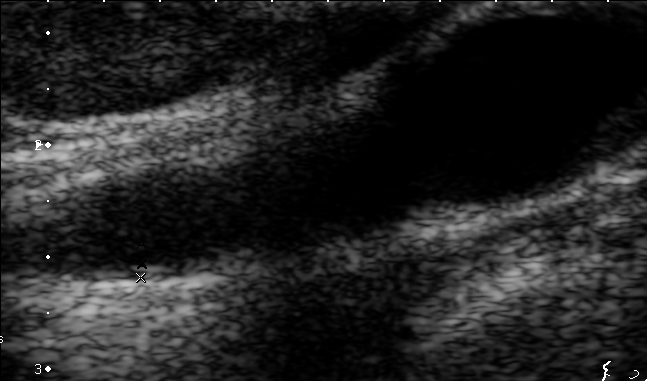
Which standard ultrasound plane is shown: fetal abdomen, fetal brain, fetal femur, fetal thorax, maternal cervix, or other? If it's fetal brain and one of the three standard brain planes (trans-thalamic, trans-cerebellum, trans-ventricular), name which.

Other